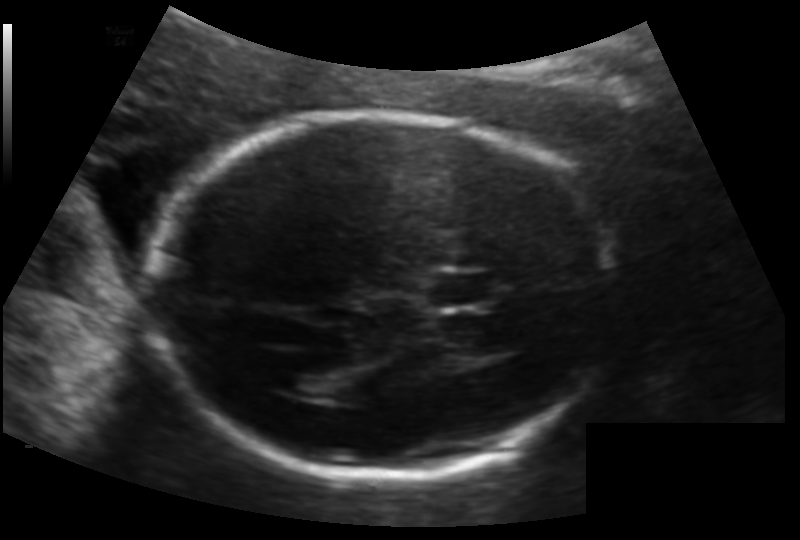
Fetal head ultrasound. Image width: 106.4 mm. Locate the cavum septum pellucidum.

CSP: [425,268,498,310]